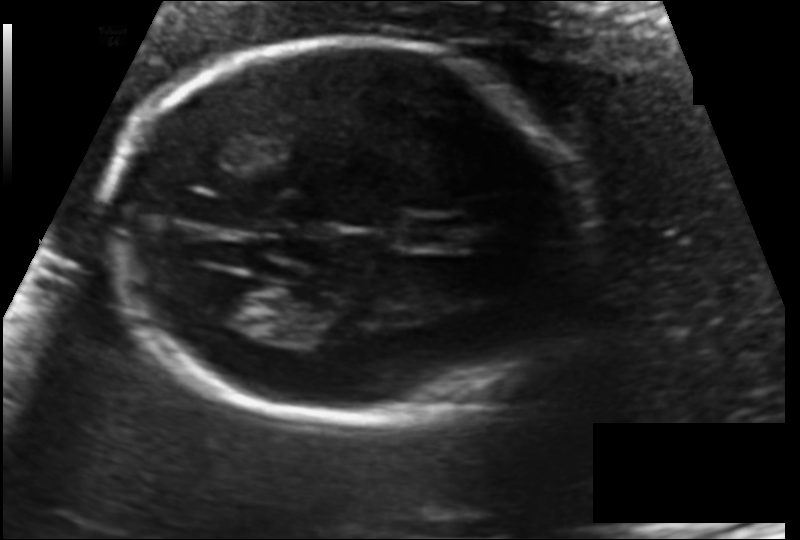
Fetal head ultrasound. Image width: 97.9 mm. Give [x1,y1,x2,y2] bounding boxes for each visible structure among: fetal head, CSP, LV.

Head: [109,39,577,421]
CSP: [408,218,469,248]
Lateral ventricle: [195,270,282,335]